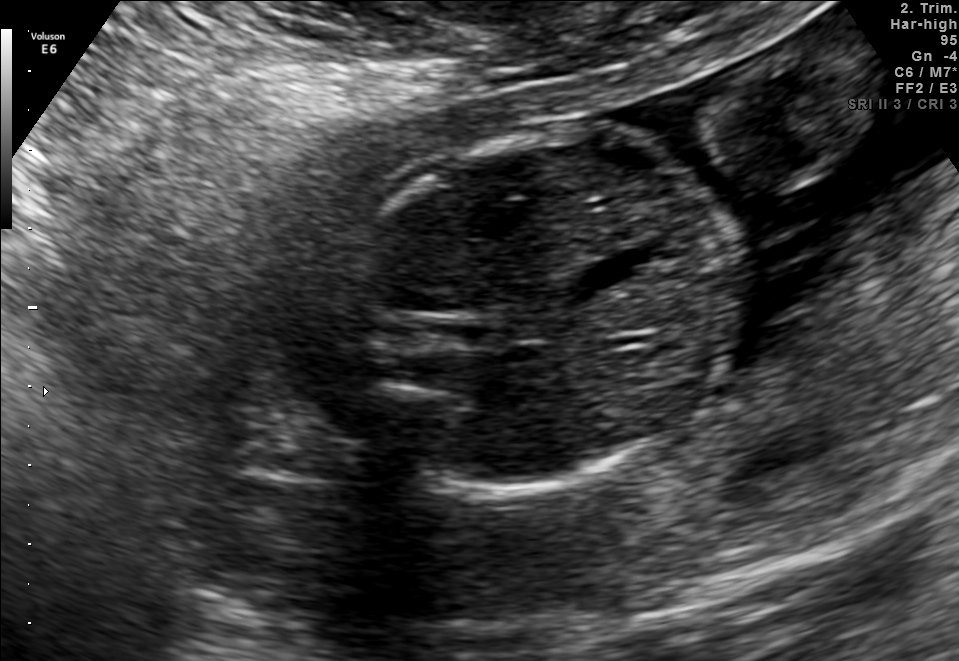
This is a 2D ultrasound frame. Does it show fetal abdomen, fetal brain, fetal femur, fetal thorax, maternal cervix, or other? If it's fetal brain and one of the three standard brain planes (trans-thalamic, trans-cerebellum, trans-ventricular), name which.

Fetal abdomen